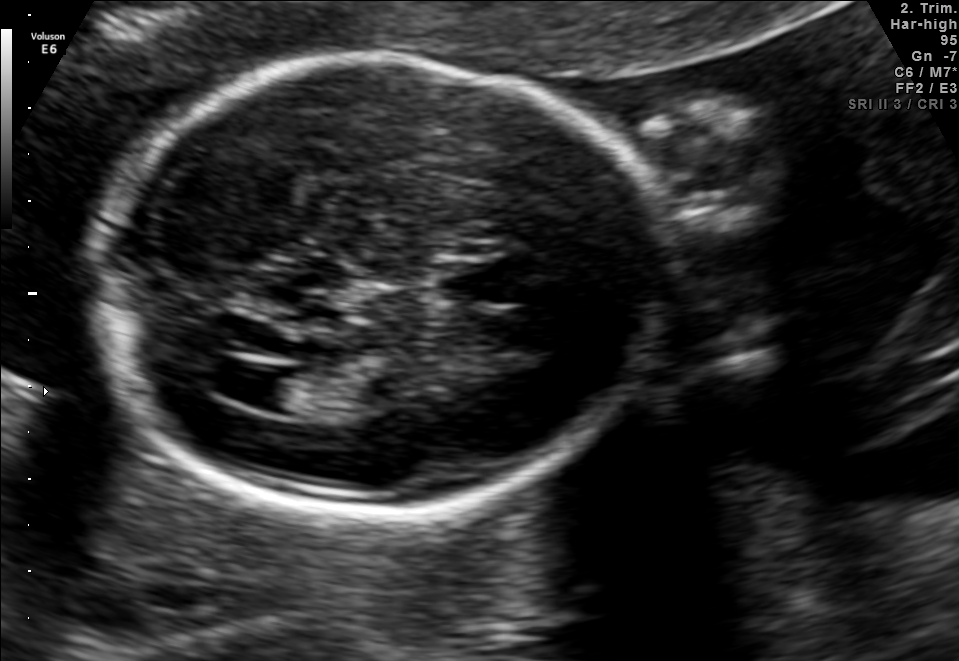
Fetal brain, trans-ventricular plane. Locate the fetal head.

Head: [84,49,685,522]